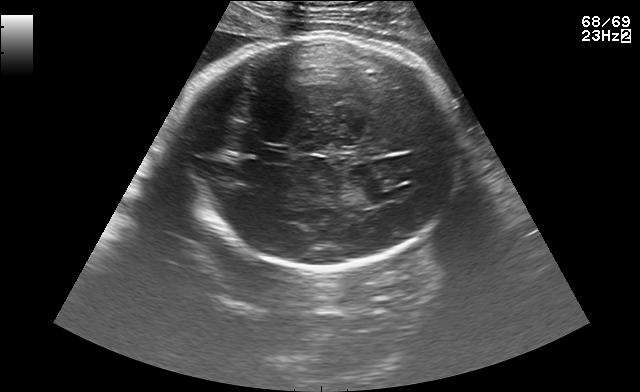
Fetal brain, trans-thalamic plane. Where is the lateral ventricle?

Lateral ventricle bounding box: [381,181,414,203]